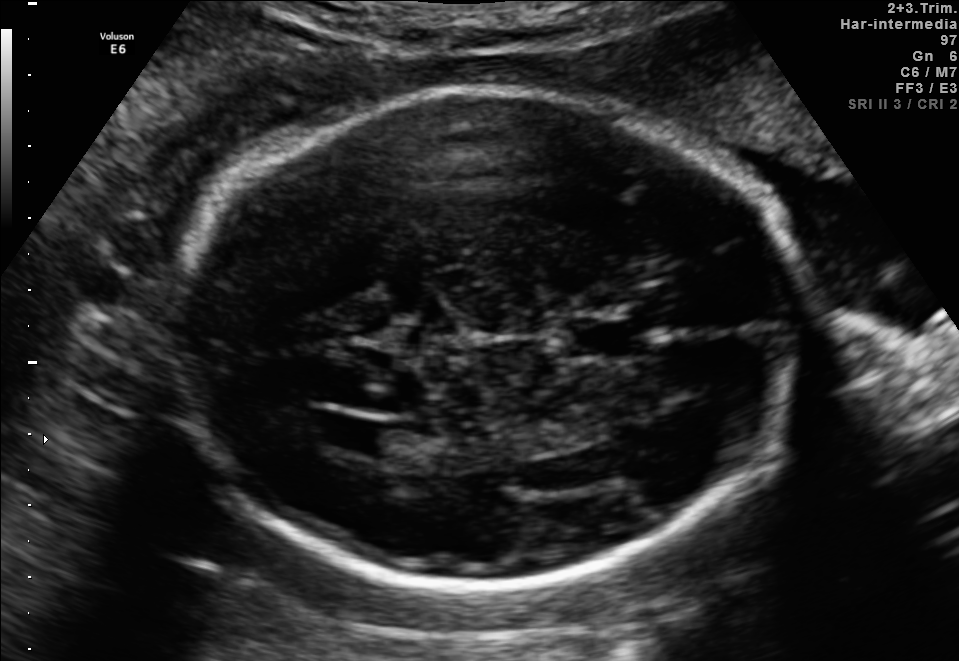
Fetal brain, trans-ventricular plane. Where is the fetal head?

Head bounding box: [161,85,816,592]